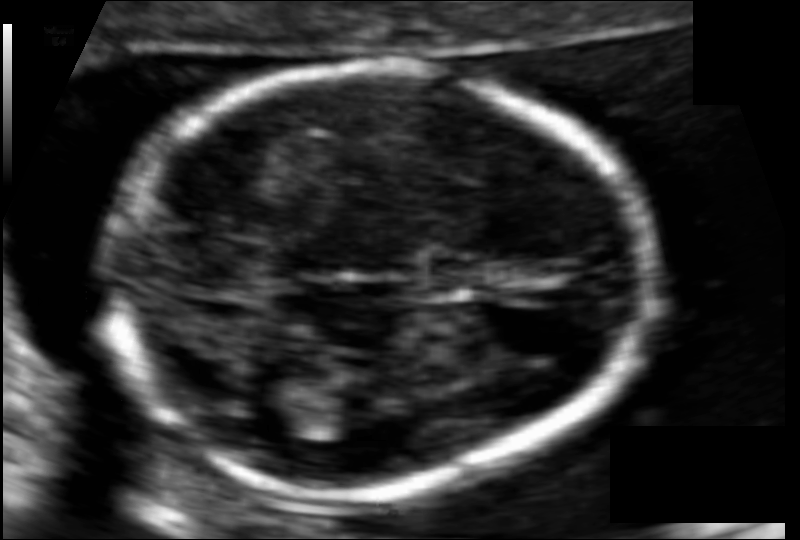
Estimate the fetal head circumference from this 2D ultrasound.

Head circumference: 137.3 mm (image width 67.6 mm).